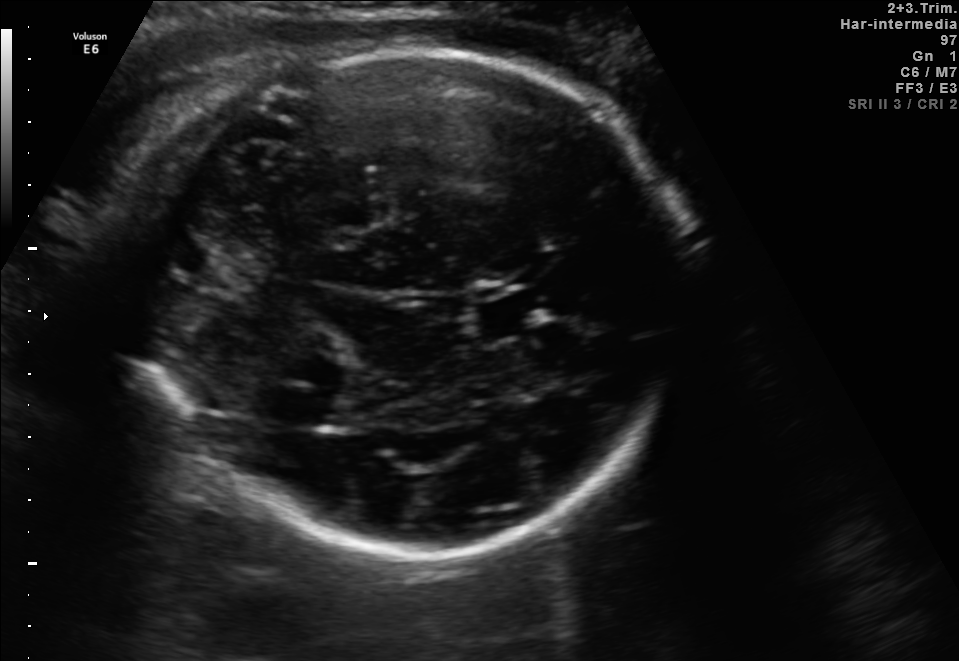
Fetal brain, trans-thalamic plane. Locate the lateral ventricle.

Lateral ventricle: [269,391,340,424]